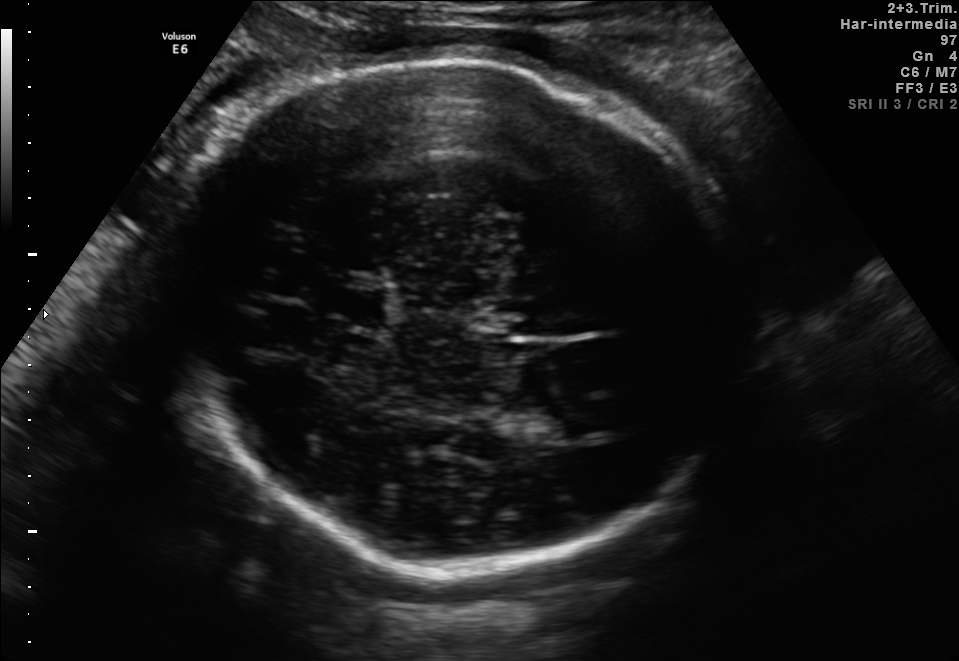
Fetal brain, trans-thalamic plane. Where is the cavum septum pellucidum?

CSP bounding box: [337,286,387,330]